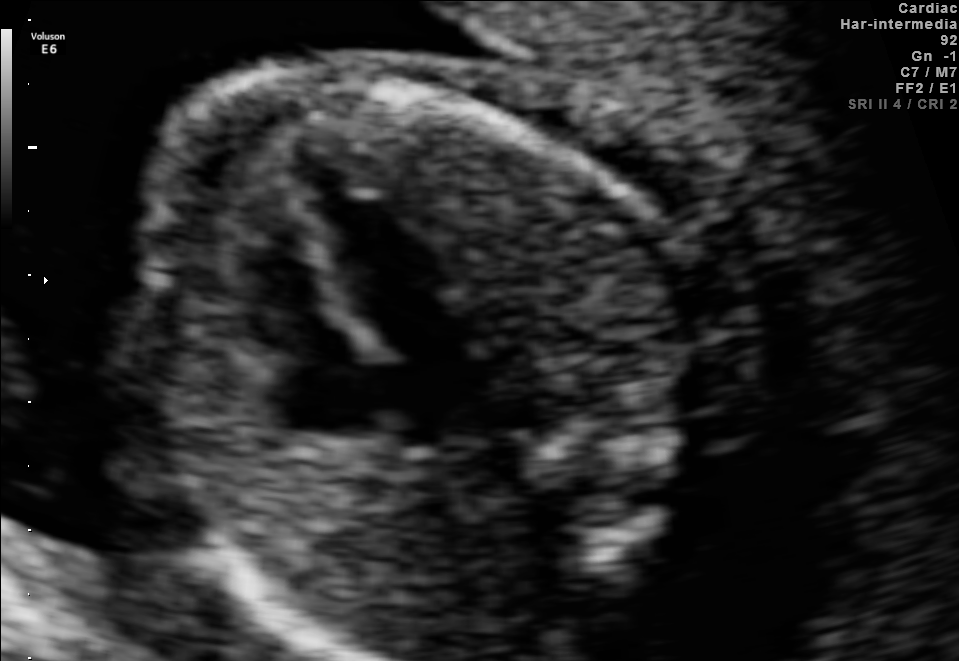
Classify this ultrasound image as one of these — fetal abdomen, fetal brain, fetal femur, fetal thorax, maternal cervix, or other. If it's fetal brain and one of the three standard brain planes (trans-thalamic, trans-cerebellum, trans-ventricular), name which.

Fetal thorax